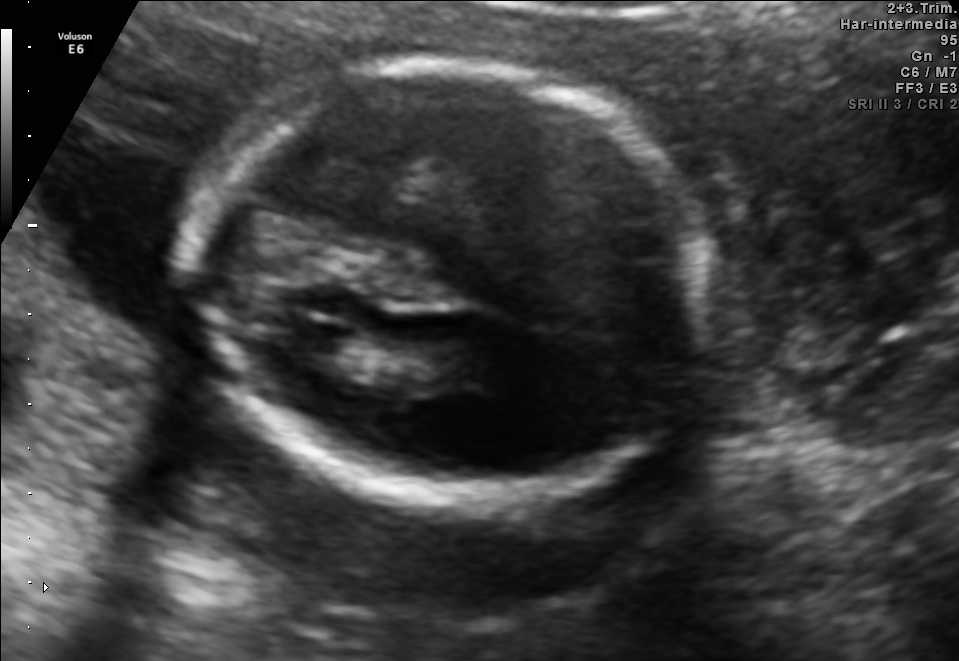
Which standard ultrasound plane is shown: fetal abdomen, fetal brain, fetal femur, fetal thorax, maternal cervix, or other? If it's fetal brain and one of the three standard brain planes (trans-thalamic, trans-cerebellum, trans-ventricular), name which.

Fetal brain